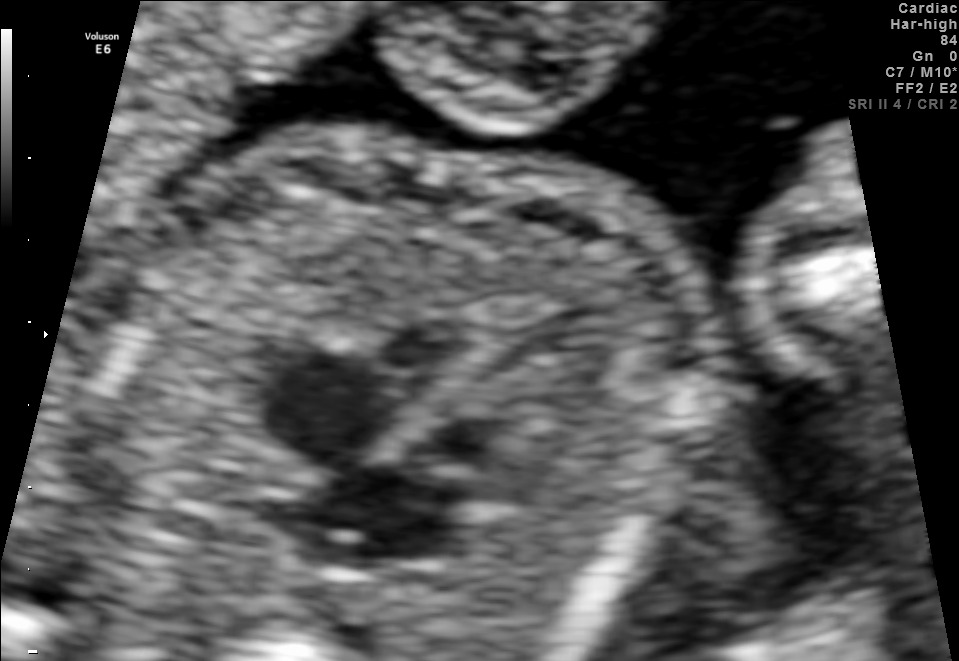
Identify the standard plane in this ultrasound image: fetal abdomen, fetal brain, fetal femur, fetal thorax, maternal cervix, or other. If it's fetal brain and one of the three standard brain planes (trans-thalamic, trans-cerebellum, trans-ventricular), name which.

Fetal thorax